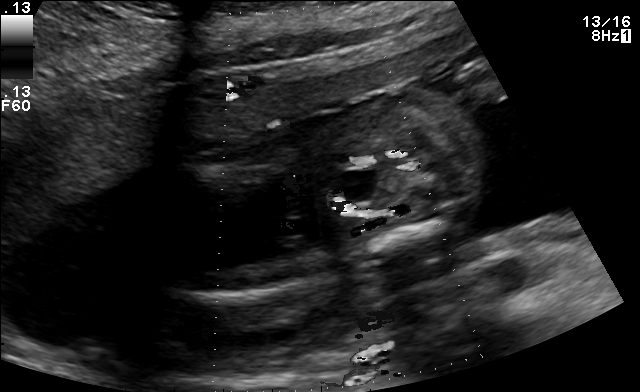
Which standard ultrasound plane is shown: fetal abdomen, fetal brain, fetal femur, fetal thorax, maternal cervix, or other? If it's fetal brain and one of the three standard brain planes (trans-thalamic, trans-cerebellum, trans-ventricular), name which.

Other